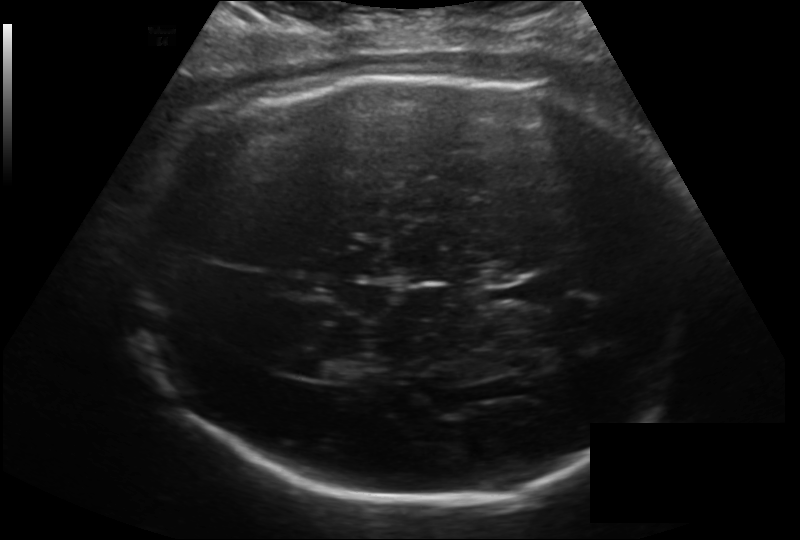
From this fetal ultrasound, estimate the head circumference (image width 154.4 mm).

Head circumference: 315.0 mm.